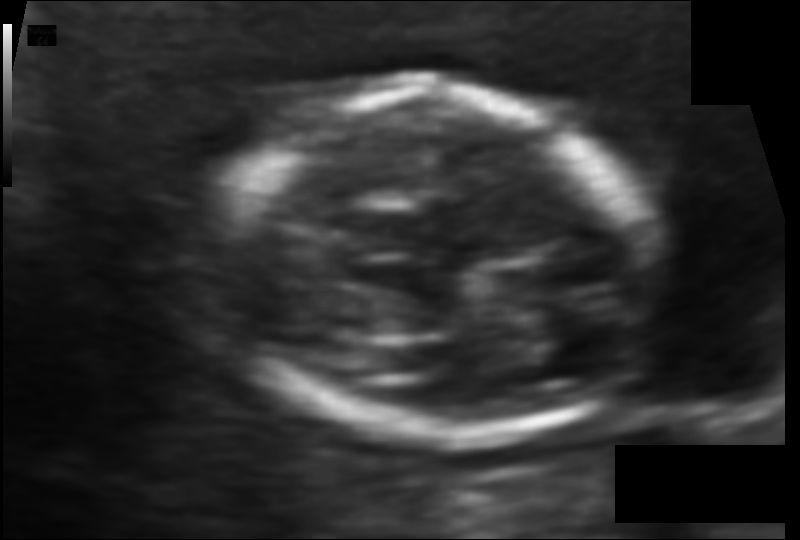
Estimate the fetal head circumference from this 2D ultrasound. Image width: 66.1 mm.

Head circumference: 103.7 mm.